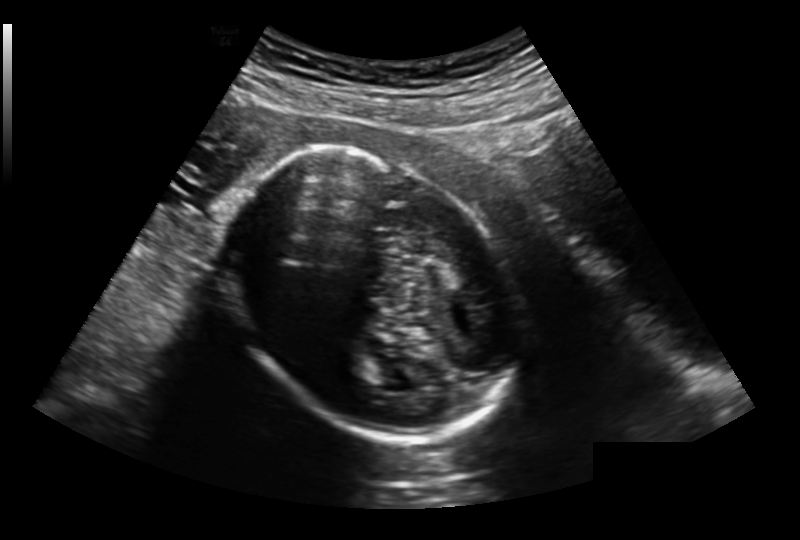
In this fetal head ultrasound, give the bounding box of the fetal head. Image width: 170.5 mm.

[234,145,516,444]